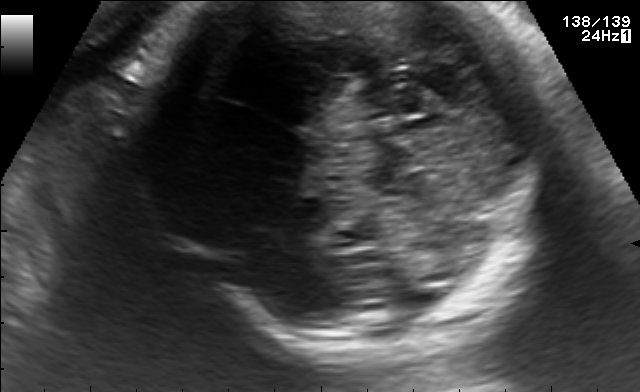
Fetal brain, trans-cerebellum plane. Locate the fetal head.

Head: [159,1,551,350]